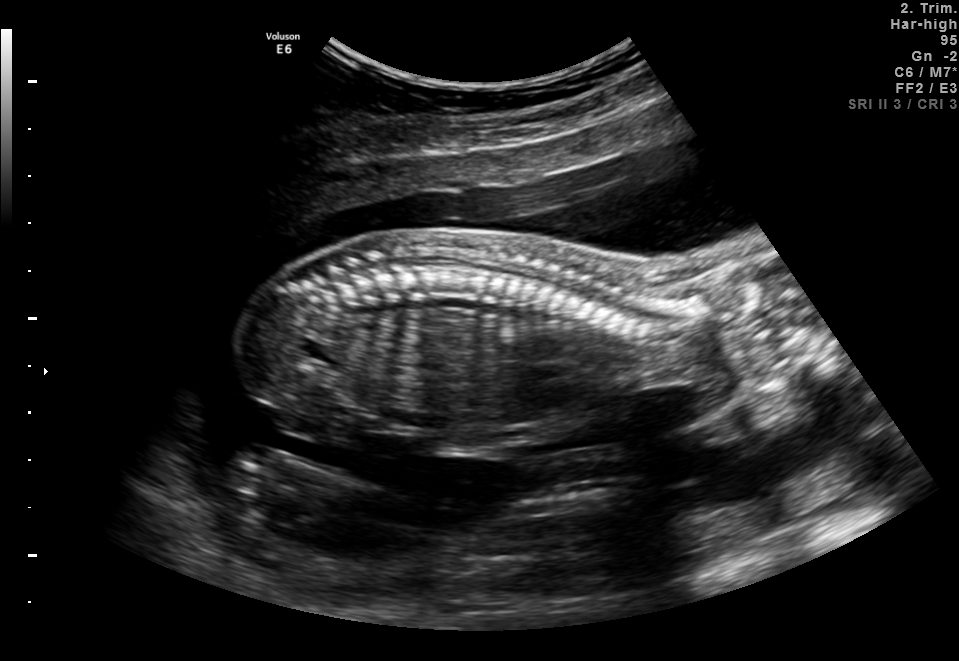
Which standard ultrasound plane is shown: fetal abdomen, fetal brain, fetal femur, fetal thorax, maternal cervix, or other? If it's fetal brain and one of the three standard brain planes (trans-thalamic, trans-cerebellum, trans-ventricular), name which.

Other